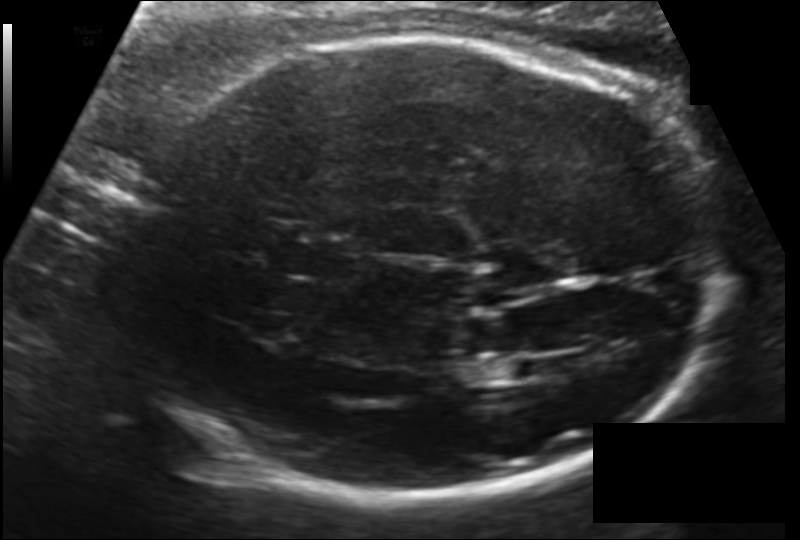
Fetal head ultrasound. Image width: 120.6 mm. Locate the lateral ventricle.

Lateral ventricle: [510,353,556,384]